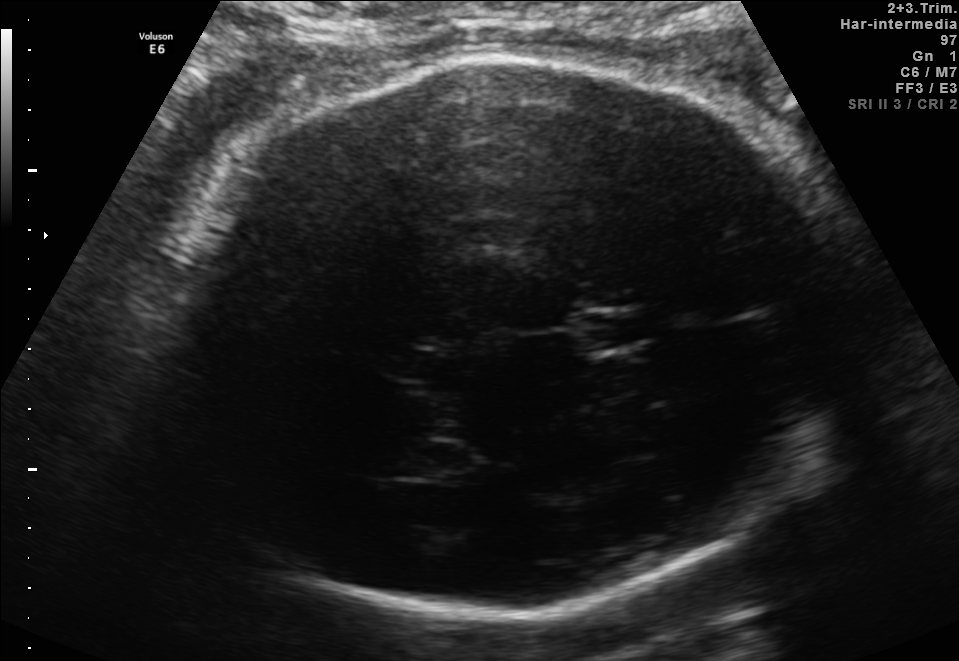
Fetal brain, trans-thalamic plane. Locate the fetal head and, if visible, the cavum septum pellucidum (CSP) and lateral ventricle (LV). Give bounding boxes as [x1,y1,x2,y2].

Head: [154,55,851,612]
CSP: [579,307,663,352]
Lateral ventricle: [380,442,465,479]